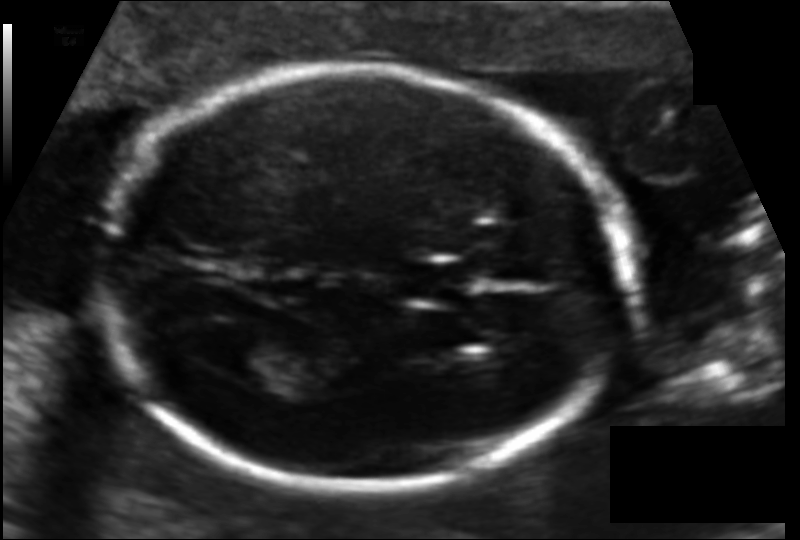
Fetal head ultrasound. Image width: 91.0 mm. Where is the fetal head?

Head bounding box: [102,69,630,489]